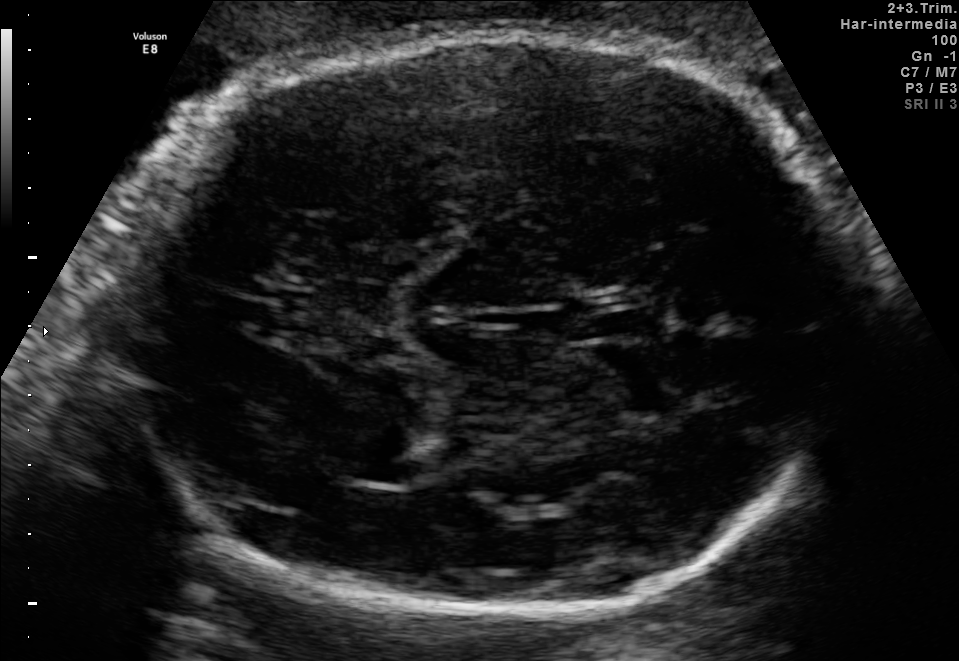
In this fetal brain, trans-thalamic plane, give the bounding box of the lateral ventricle.

[346,451,419,489]